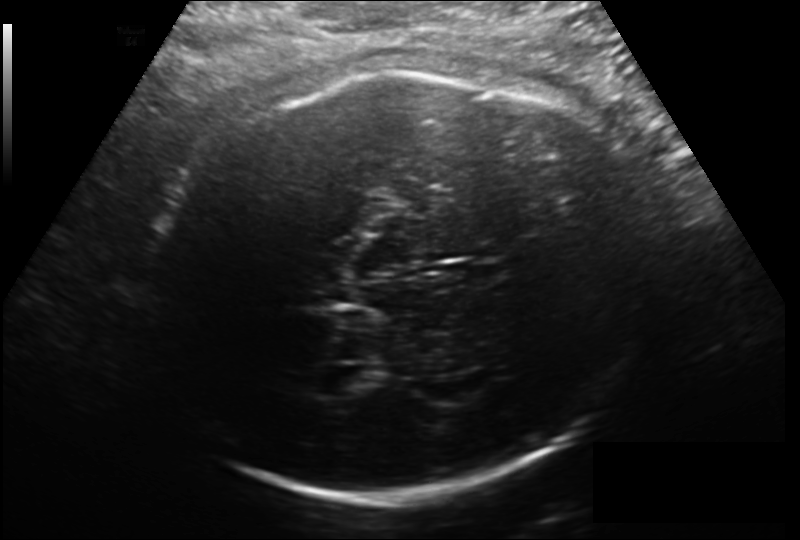
Fetal head ultrasound. Image width: 164.8 mm. Where is the fetal head?

Head bounding box: [140,73,642,505]